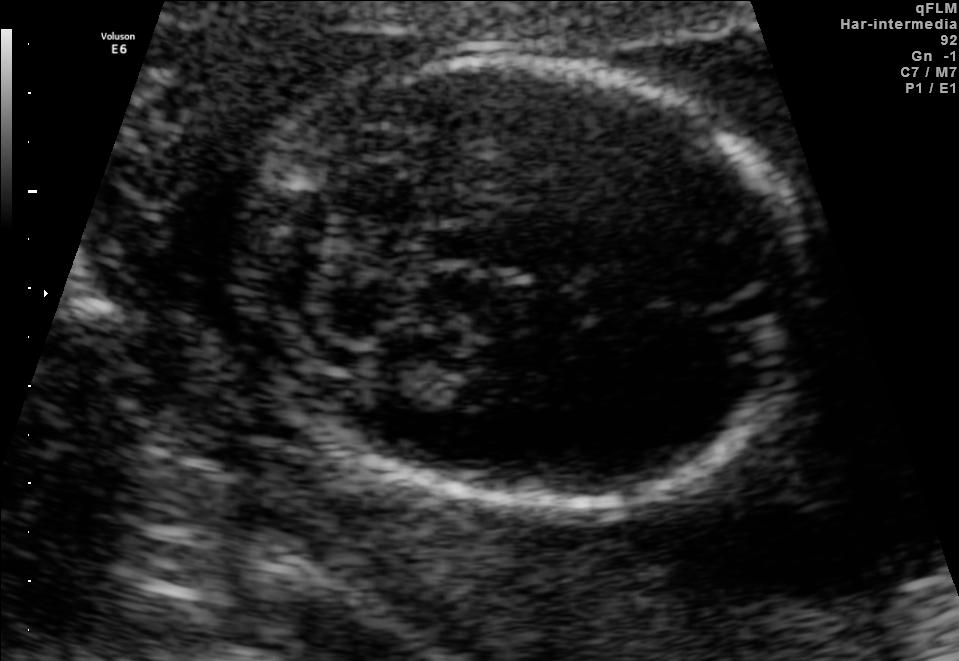
This is a 2D ultrasound frame. Does it show fetal abdomen, fetal brain, fetal femur, fetal thorax, maternal cervix, or other? If it's fetal brain and one of the three standard brain planes (trans-thalamic, trans-cerebellum, trans-ventricular), name which.

Fetal brain (trans-cerebellum plane)